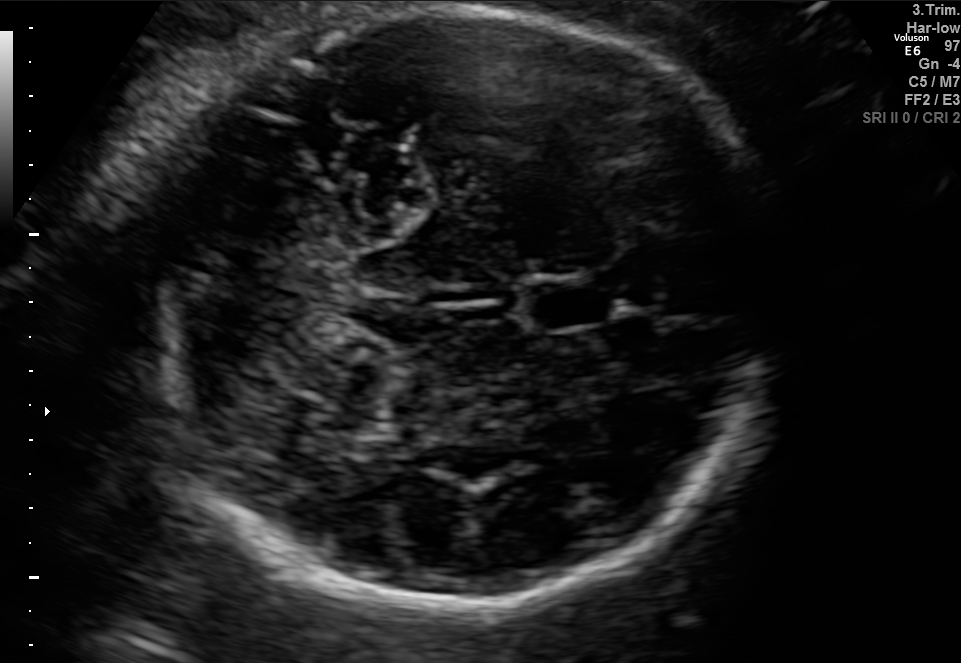
Fetal brain, trans-cerebellum plane. Where is the fetal head?

Head bounding box: [141,8,766,605]